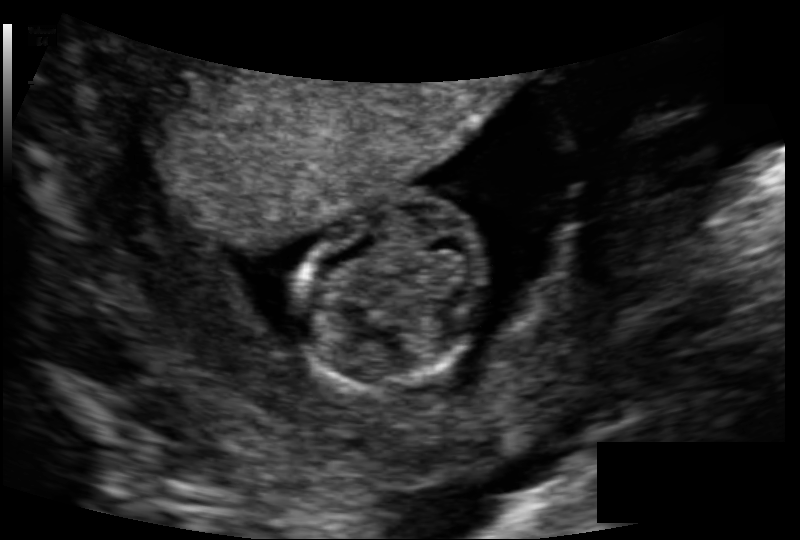
From this fetal ultrasound, estimate the head circumference (image width 94.2 mm).

Head circumference: 75.8 mm.